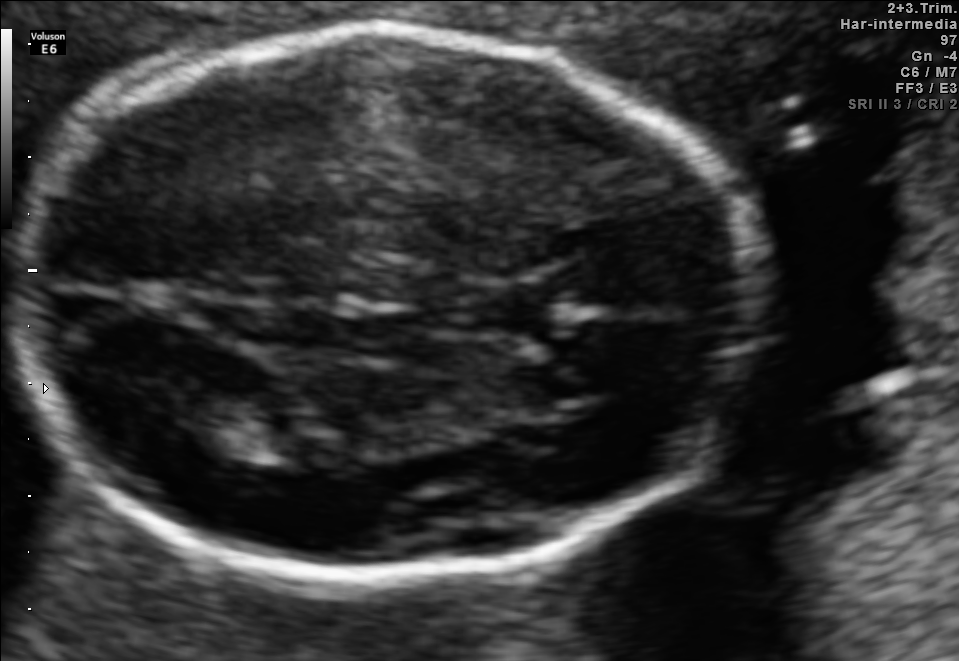
Fetal brain, trans-thalamic plane. Locate the fetal head and, if visible, the cavum septum pellucidum (CSP) and lateral ventricle (LV). Give bounding boxes as [x1,y1,x2,y2].

Head: [9,34,746,567]
CSP: [476,287,552,334]
Lateral ventricle: [148,372,260,460]